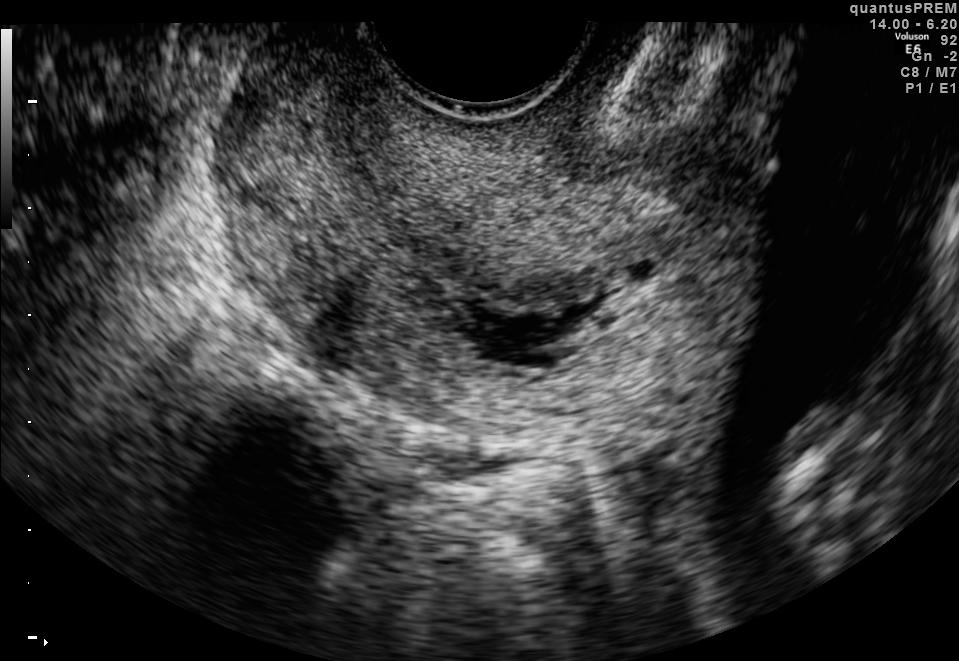
This is a 2D ultrasound frame. Does it show fetal abdomen, fetal brain, fetal femur, fetal thorax, maternal cervix, or other? If it's fetal brain and one of the three standard brain planes (trans-thalamic, trans-cerebellum, trans-ventricular), name which.

Maternal cervix